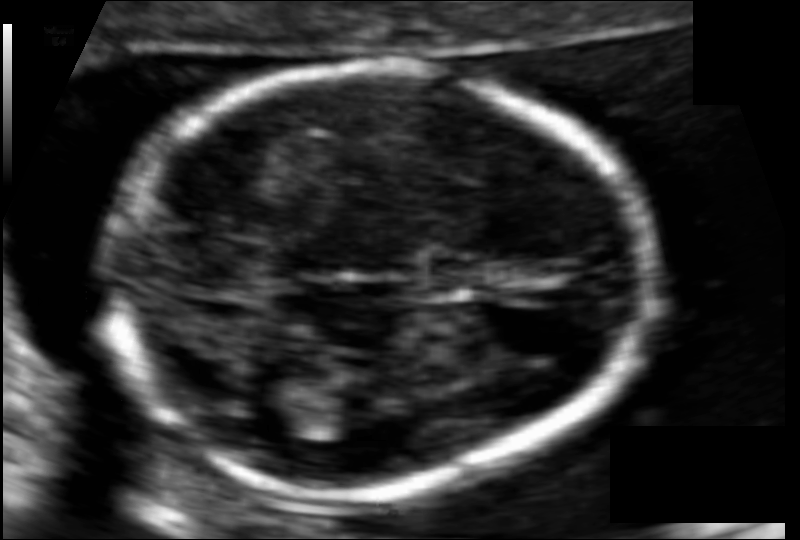
Fetal head ultrasound. Image width: 67.6 mm. Locate the fetal head.

Head: [105,67,645,501]